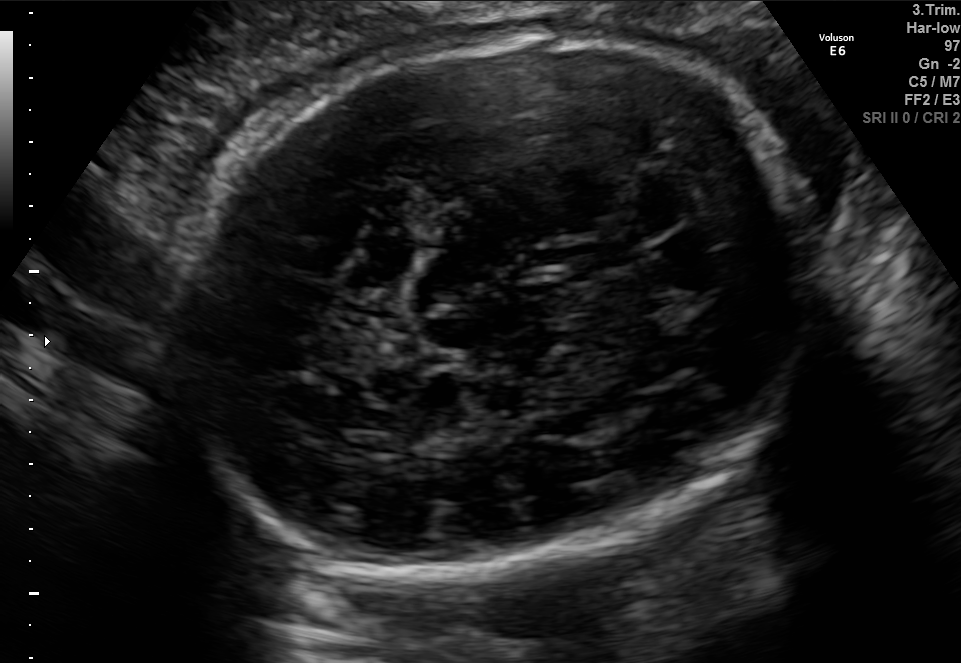
Fetal brain, trans-thalamic plane. Where is the fetal head?

Head bounding box: [183,34,802,581]